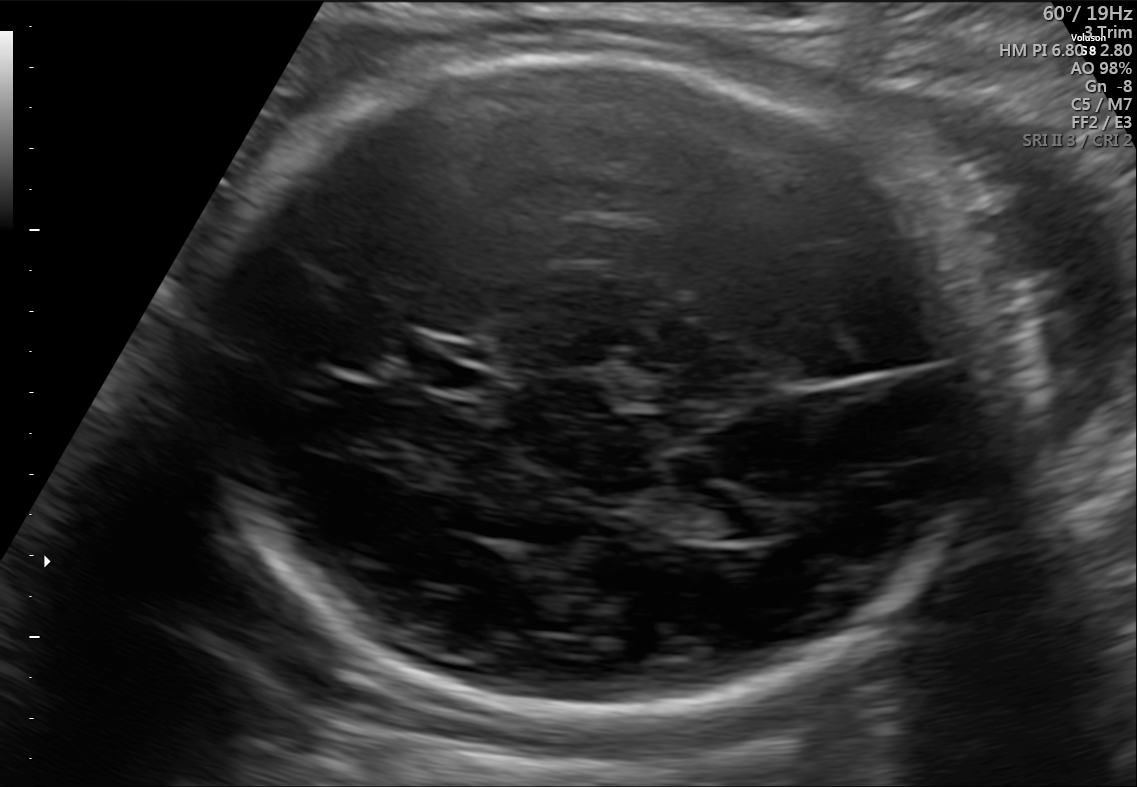
Which standard ultrasound plane is shown: fetal abdomen, fetal brain, fetal femur, fetal thorax, maternal cervix, or other? If it's fetal brain and one of the three standard brain planes (trans-thalamic, trans-cerebellum, trans-ventricular), name which.

Fetal brain (trans-ventricular plane)